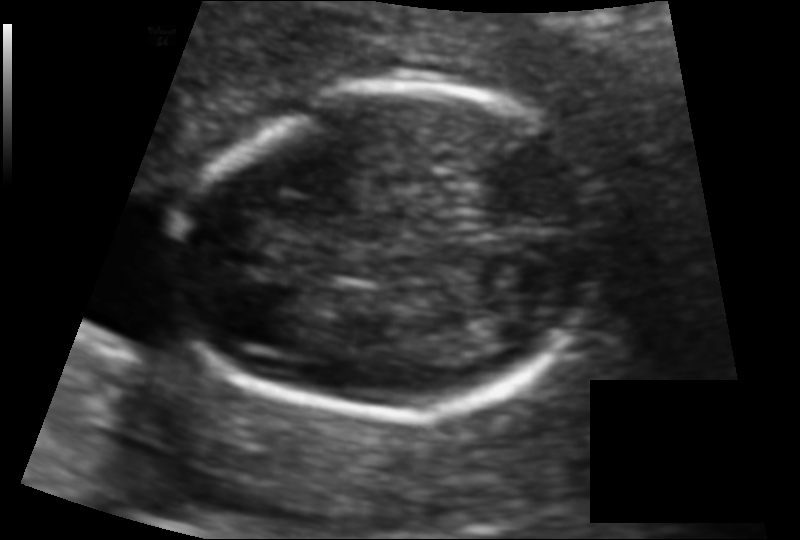
From this fetal ultrasound, estimate the head circumference (image width 76.2 mm).

Head circumference: 119.8 mm.